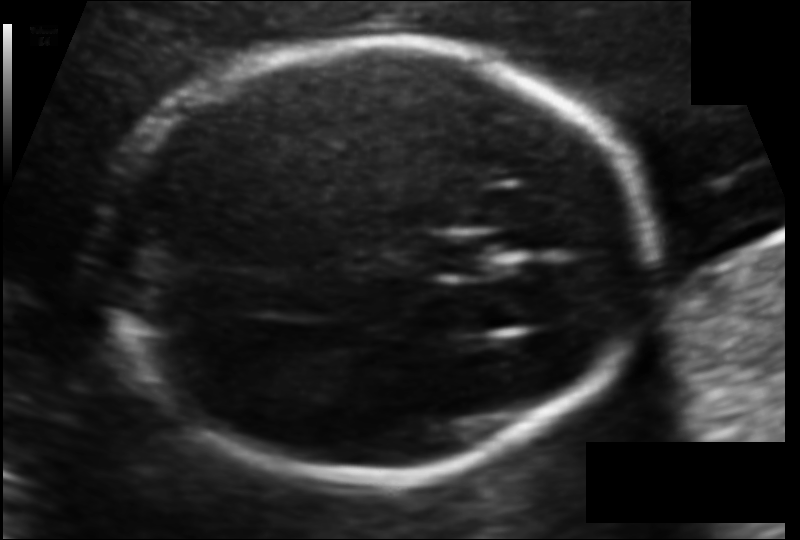
Fetal head ultrasound. Image width: 83.5 mm. Locate the fetal head.

Head: [105,41,650,480]